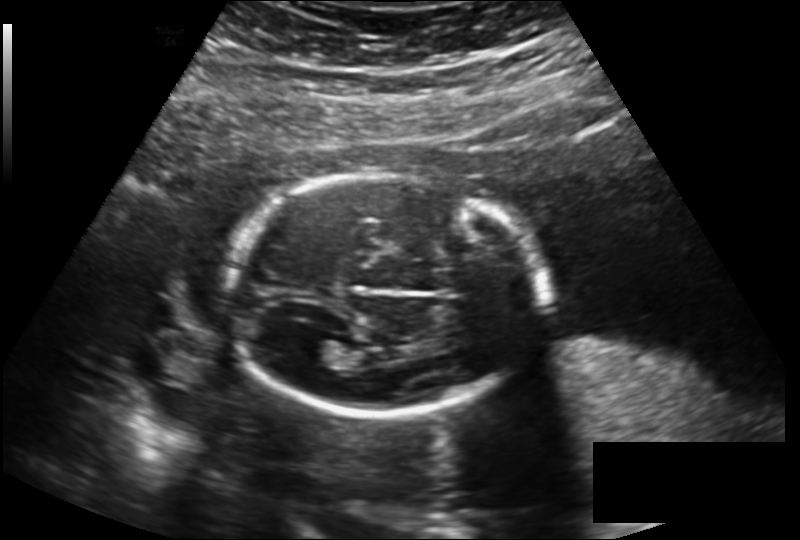
Fetal head ultrasound. Image width: 150.8 mm. Locate the fetal head.

Head: [224,173,546,413]